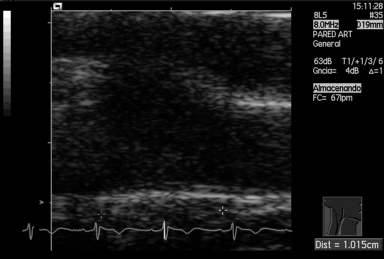
Identify the standard plane in this ultrasound image: fetal abdomen, fetal brain, fetal femur, fetal thorax, maternal cervix, or other. If it's fetal brain and one of the three standard brain planes (trans-thalamic, trans-cerebellum, trans-ventricular), name which.

Other